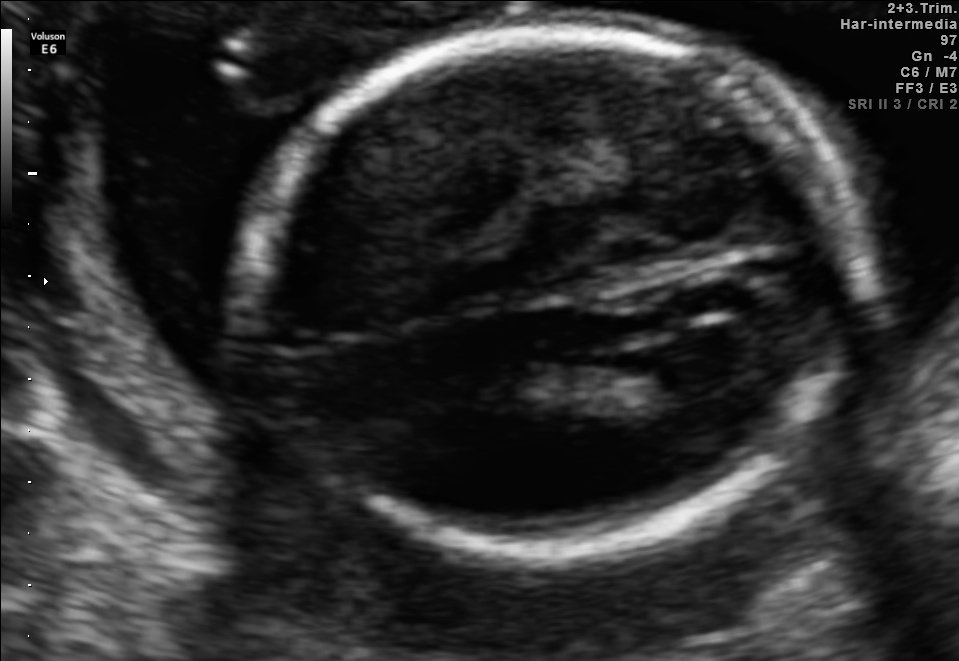
Fetal brain, trans-ventricular plane. Where is the fetal head?

Head bounding box: [222,20,869,563]